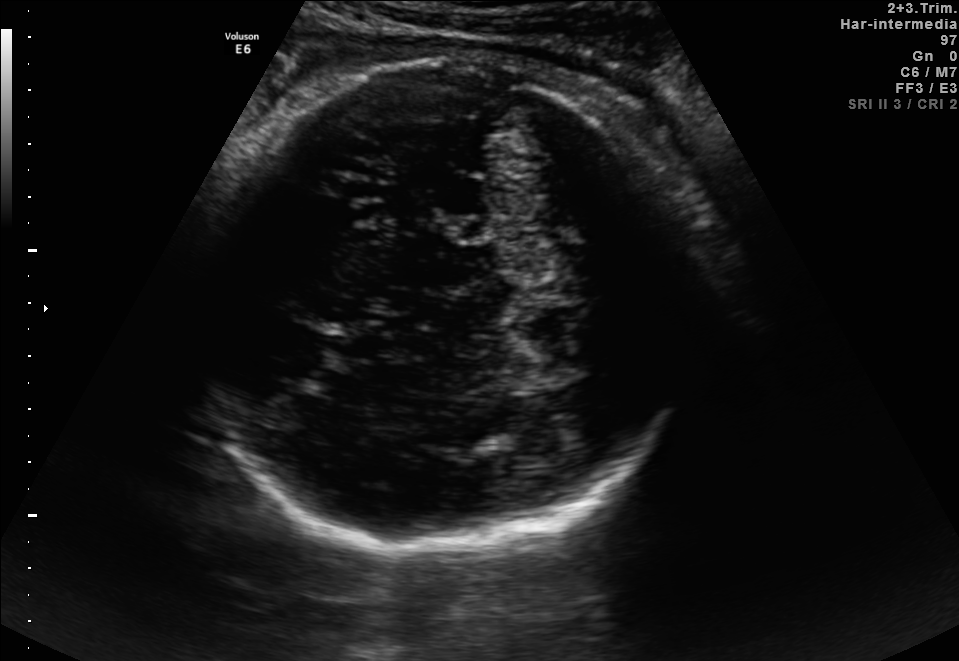
In this fetal brain, trans-thalamic plane, give bounding boxes for the head outline, cavum septum pellucidum (CSP), and lateral ventricle (LV), where visible.

Head: [198,57,701,558]